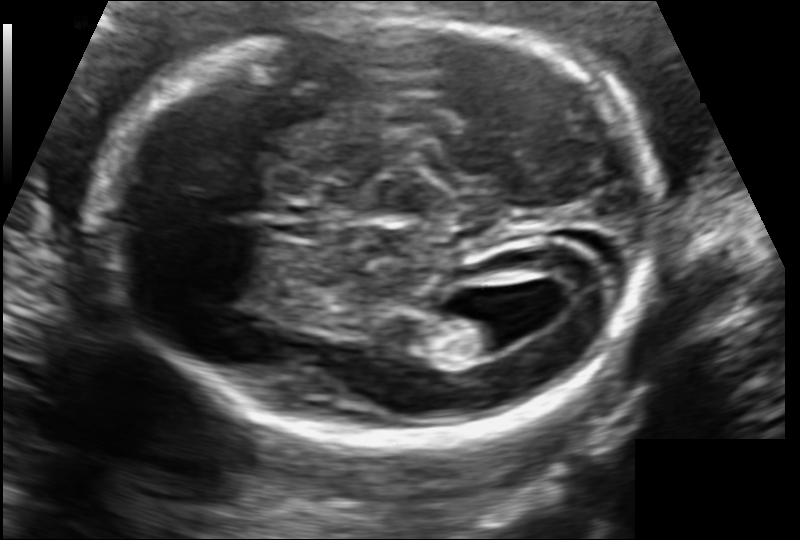
Fetal head ultrasound. Image width: 87.0 mm. Locate the fetal head.

Head: [111,20,659,440]